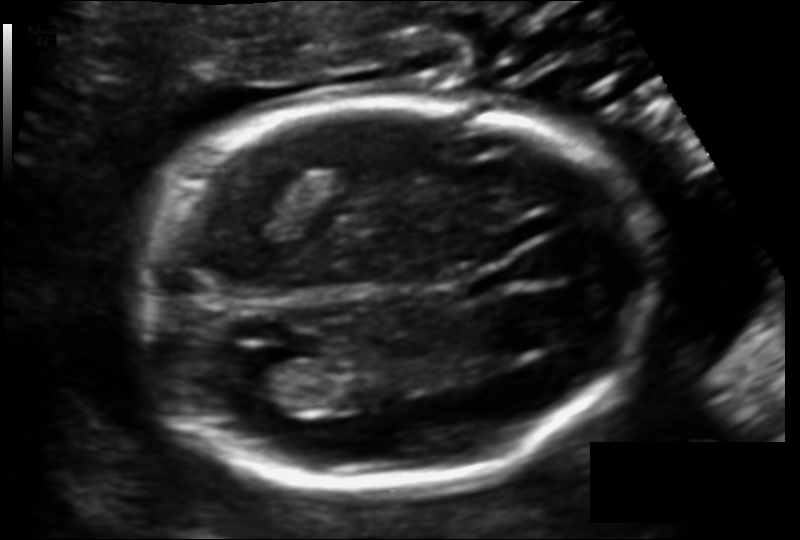
Fetal head ultrasound. Image width: 97.3 mm. Locate the lateral ventricle.

Lateral ventricle: [241,357,319,413]